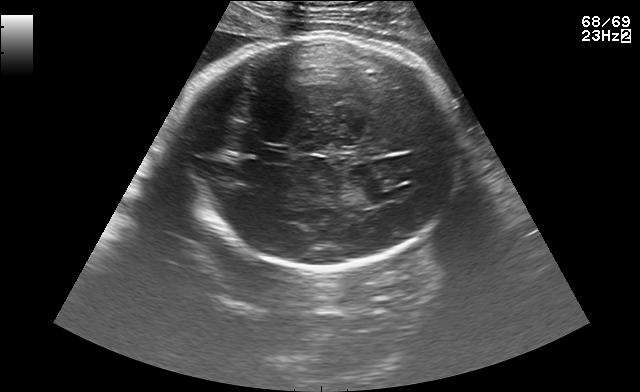
Fetal brain, trans-thalamic plane. Where is the cavum septum pellucidum?

CSP bounding box: [262,150,290,164]